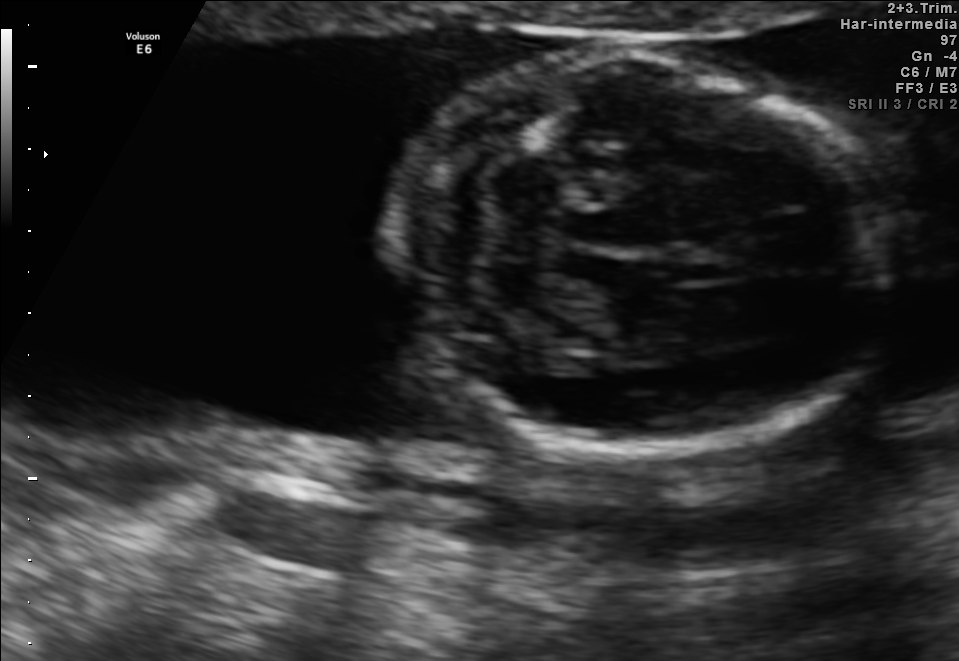
Identify the standard plane in this ultrasound image: fetal abdomen, fetal brain, fetal femur, fetal thorax, maternal cervix, or other. If it's fetal brain and one of the three standard brain planes (trans-thalamic, trans-cerebellum, trans-ventricular), name which.

Fetal brain (trans-cerebellum plane)